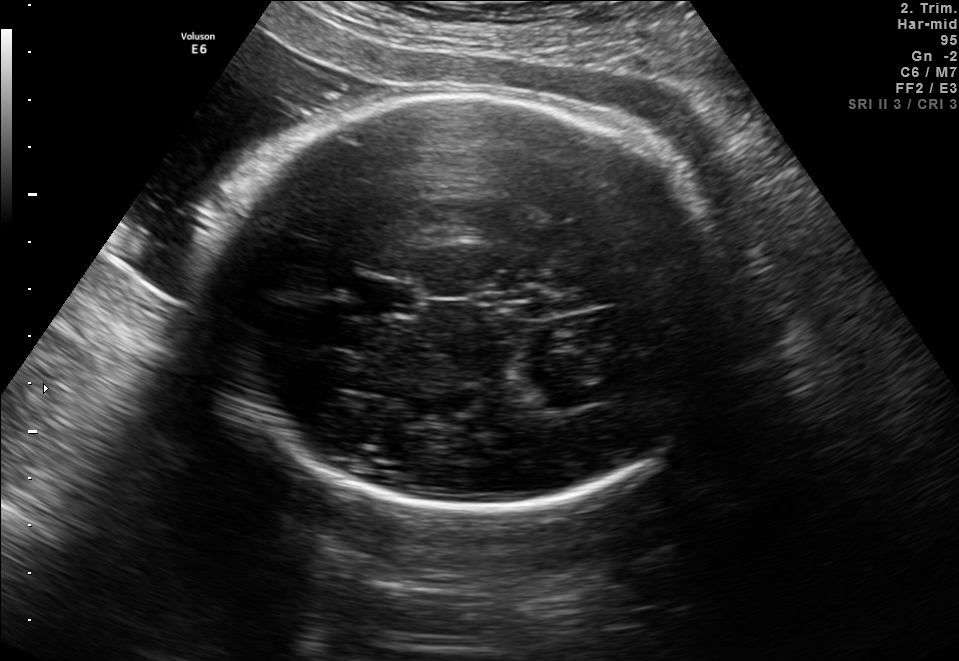
Fetal brain, trans-thalamic plane. Where is the cavum septum pellucidum?

CSP bounding box: [355,277,418,318]